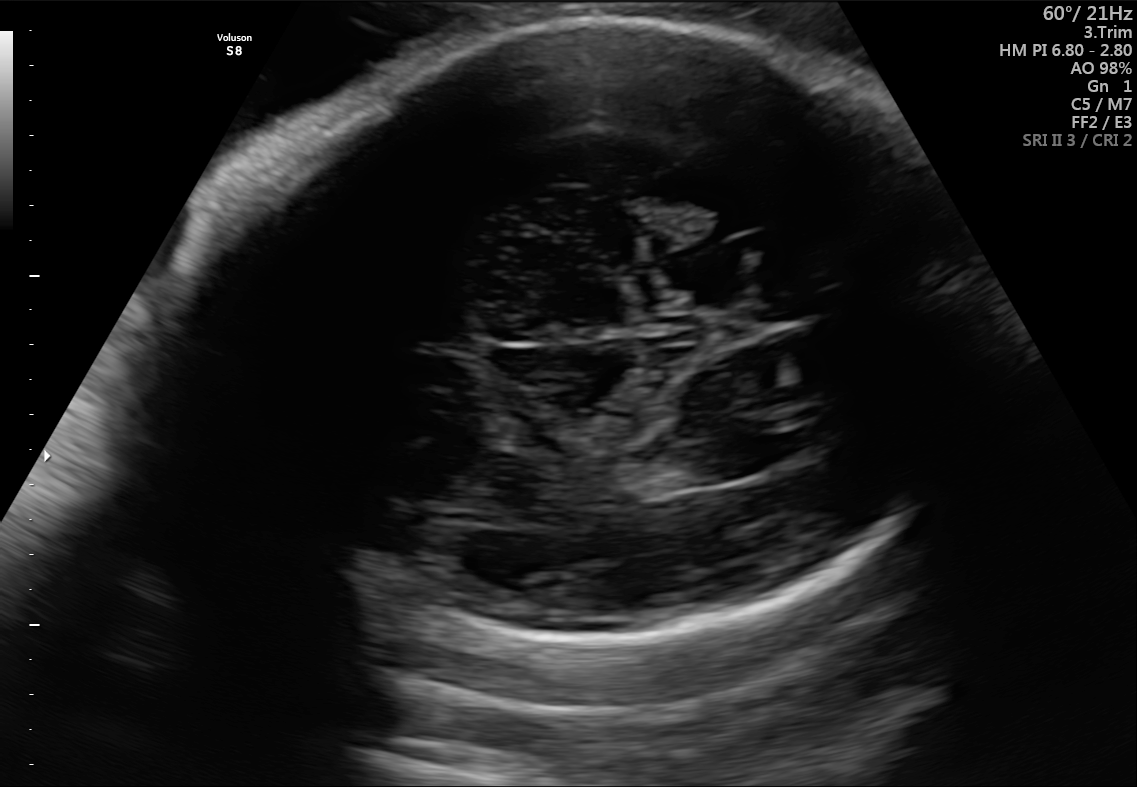
Fetal brain, trans-thalamic plane. Locate the fetal head and, if visible, the cavum septum pellucidum (CSP) and lateral ventricle (LV). Give bounding boxes as [x1,y1,x2,y2].

Head: [204,14,971,635]